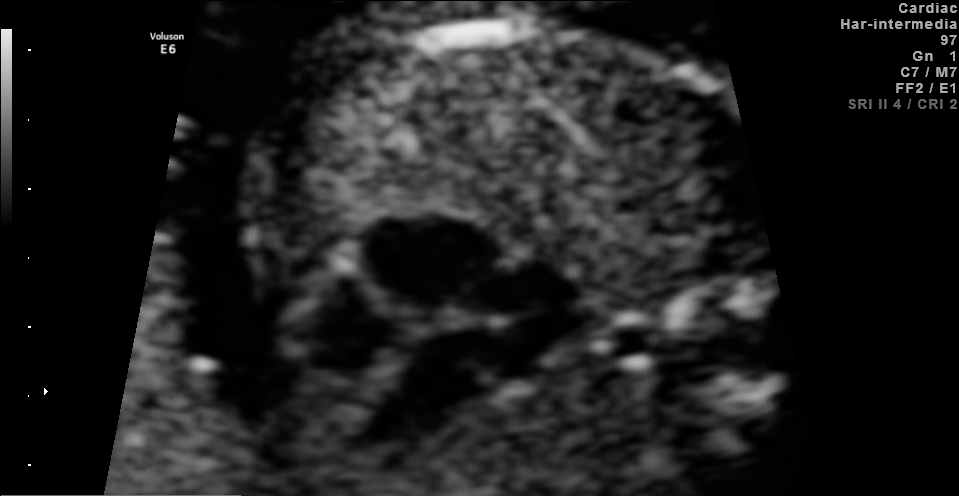
Identify the standard plane in this ultrasound image: fetal abdomen, fetal brain, fetal femur, fetal thorax, maternal cervix, or other. If it's fetal brain and one of the three standard brain planes (trans-thalamic, trans-cerebellum, trans-ventricular), name which.

Fetal thorax